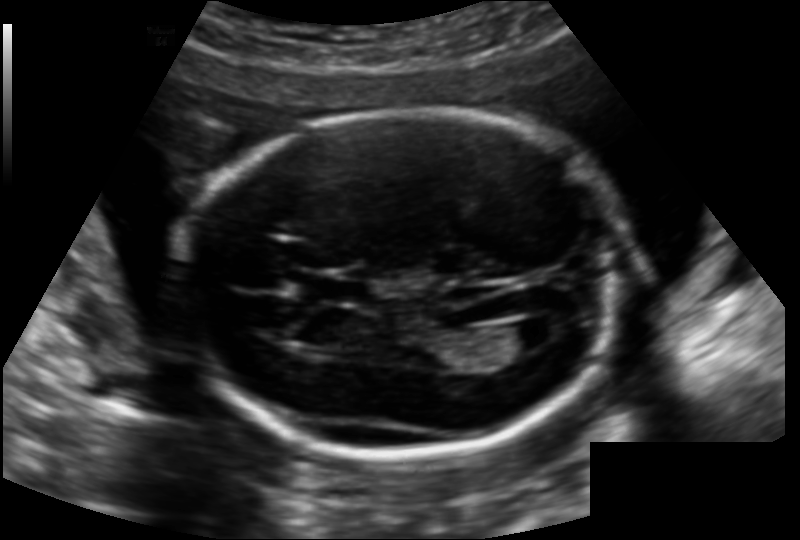
Fetal head ultrasound. Image width: 113.4 mm. Where is the fetal head?

Head bounding box: [184,109,618,453]